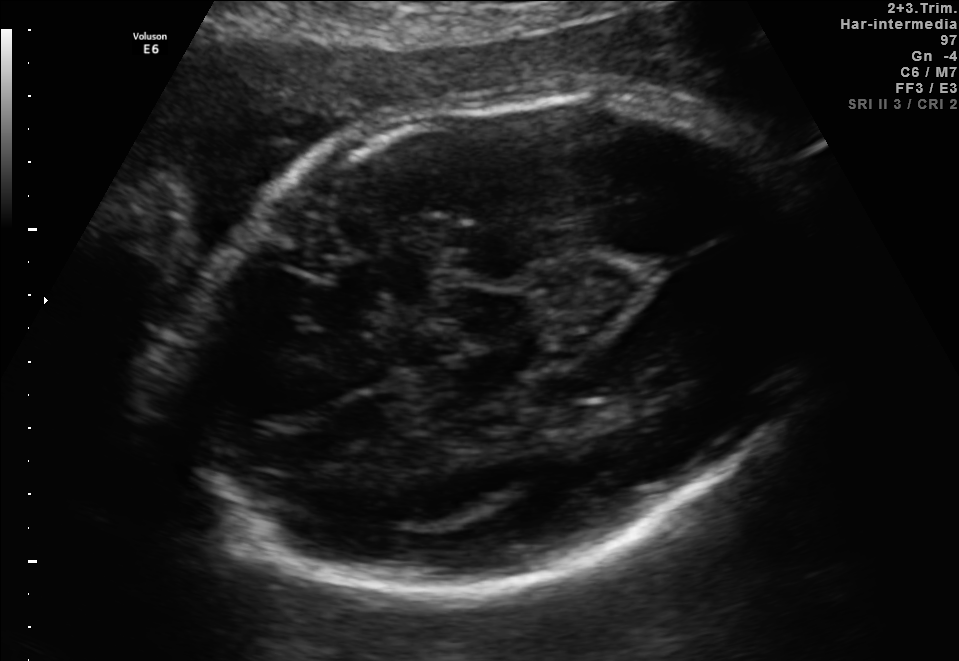
Fetal brain, trans-thalamic plane. Where is the fetal head?

Head bounding box: [174,91,819,590]